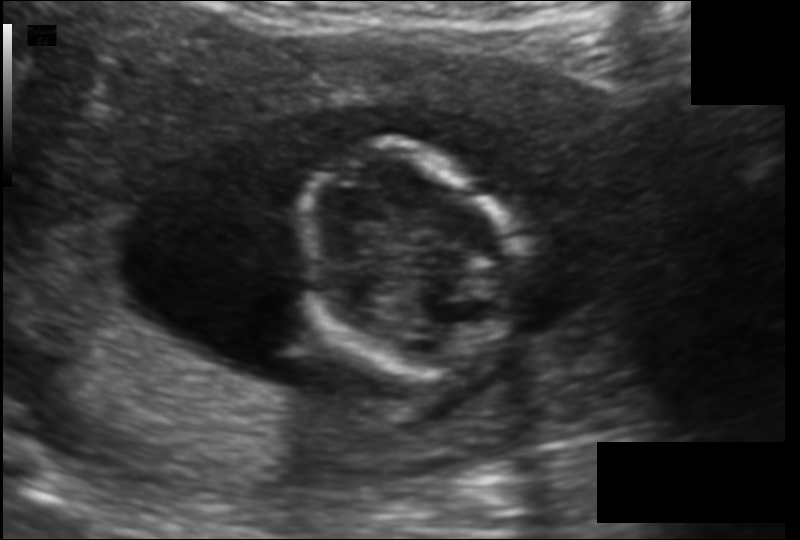
Estimate the fetal head circumference from this 2D ultrasound.

Head circumference: 98.7 mm (image width 103.9 mm).